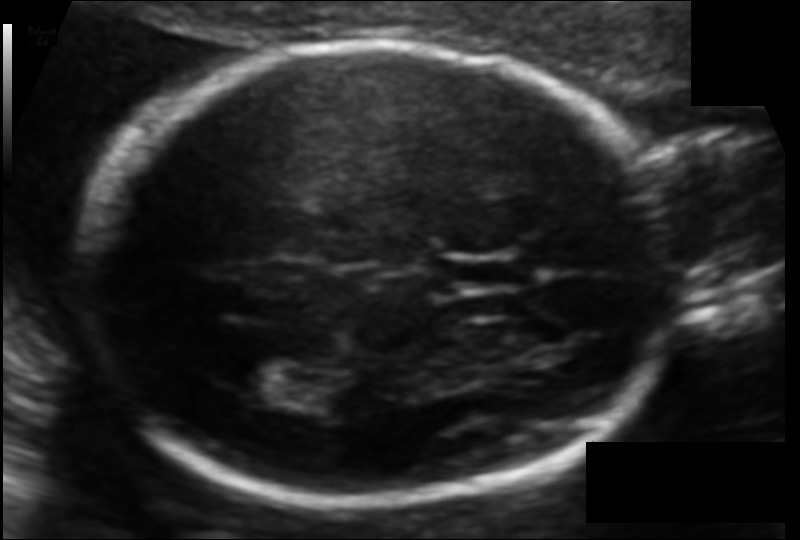
Fetal head ultrasound. Image width: 83.2 mm. Where is the lateral ventricle?

Lateral ventricle bounding box: [225,344,304,401]